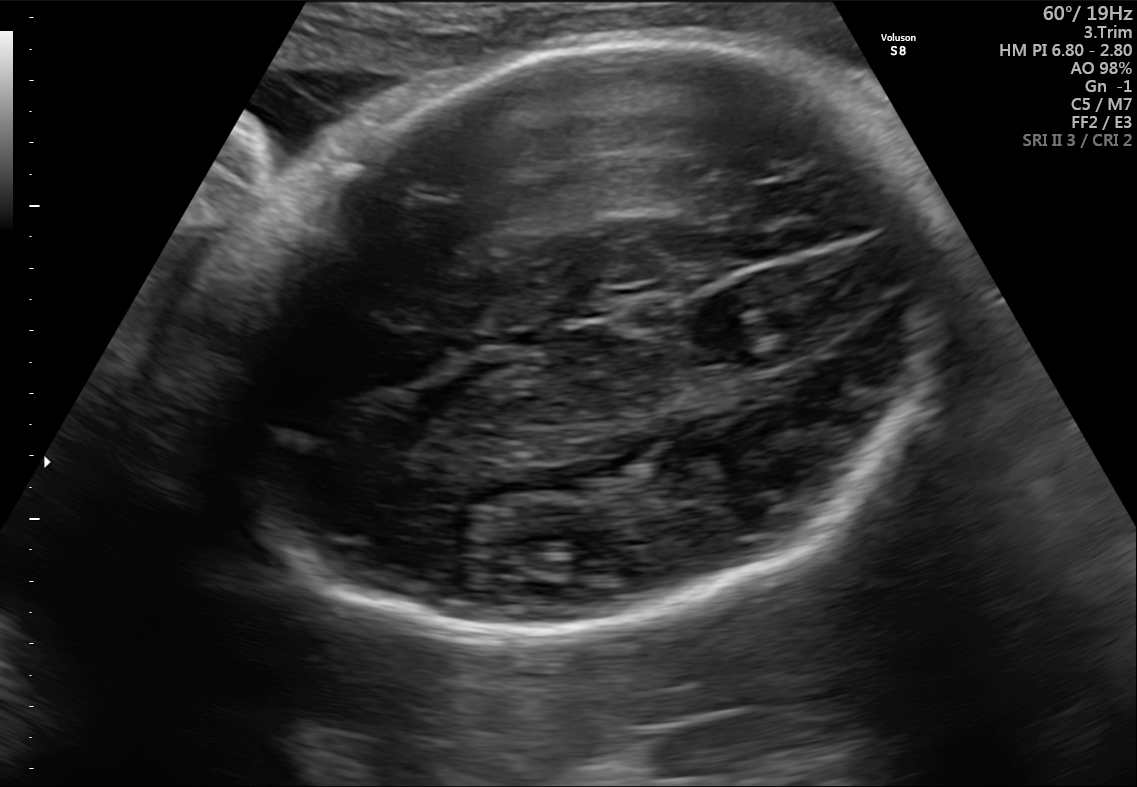
Fetal brain, trans-thalamic plane. Locate the fetal head.

Head: [210,42,967,641]